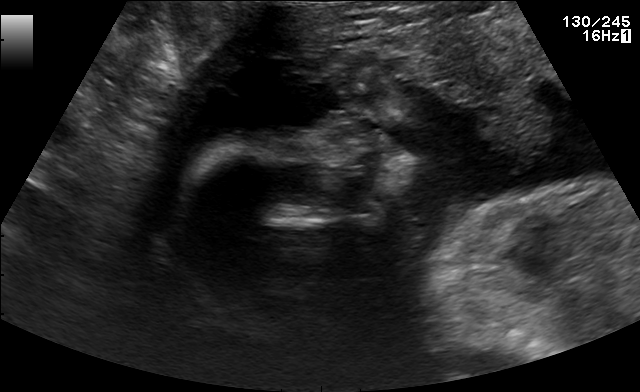
This is a 2D ultrasound frame. Does it show fetal abdomen, fetal brain, fetal femur, fetal thorax, maternal cervix, or other? If it's fetal brain and one of the three standard brain planes (trans-thalamic, trans-cerebellum, trans-ventricular), name which.

Other